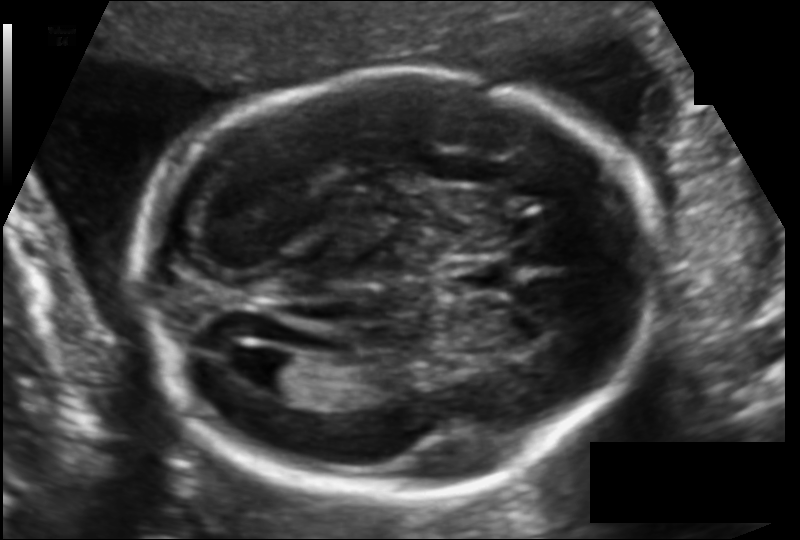
Measure the fetal head circumference shown in this ultrasound image. Image width: 97.1 mm.

Head circumference: 184.2 mm.